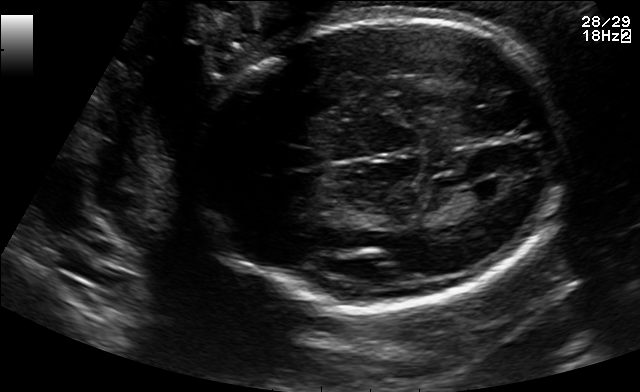
Fetal brain, trans-ventricular plane. Give [x1,y1,x2,y2] bounding boxes for each visible structure among: fetal head, CSP, LV.

Head: [200,14,574,310]